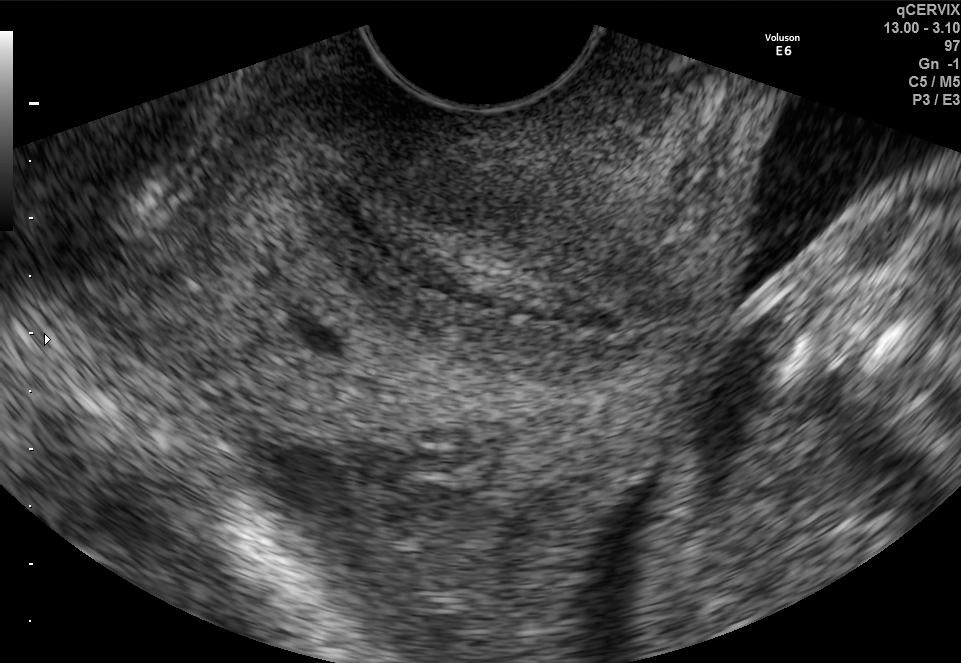
Which standard ultrasound plane is shown: fetal abdomen, fetal brain, fetal femur, fetal thorax, maternal cervix, or other? If it's fetal brain and one of the three standard brain planes (trans-thalamic, trans-cerebellum, trans-ventricular), name which.

Maternal cervix